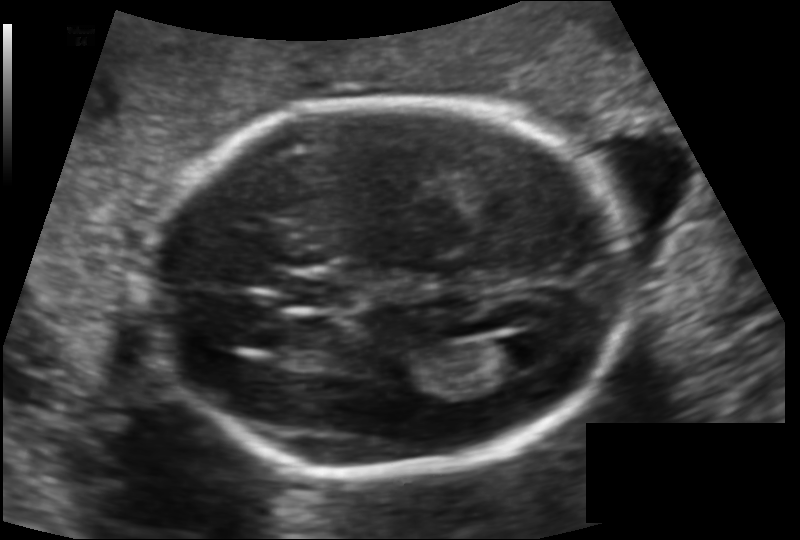
Estimate the fetal head circumference from this 2D ultrasound.

Head circumference: 173.2 mm (image width 100.1 mm).